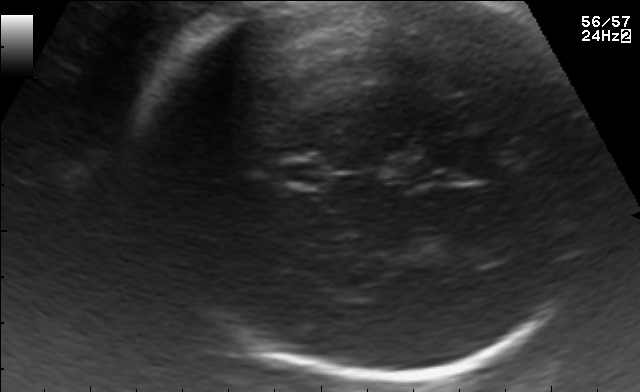
Fetal brain, trans-thalamic plane. Give [x1,y1,x2,y2] bounding boxes for each visible structure among: fetal head, CSP, LV.

Head: [137,1,602,377]
CSP: [283,164,321,182]